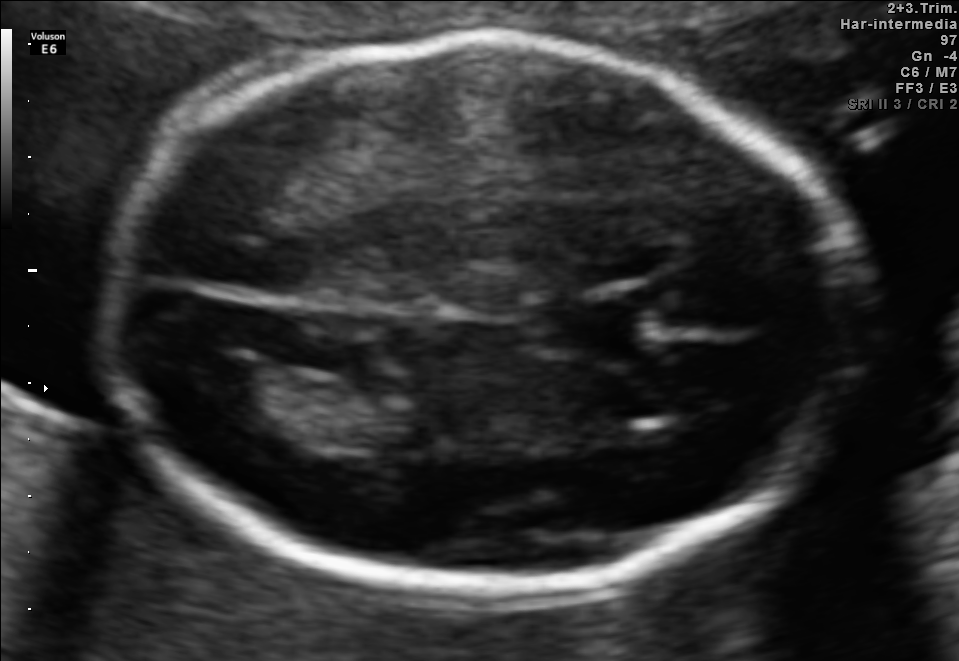
In this fetal brain, trans-ventricular plane, give the bounding box of the cavum septum pellucidum.

[523,298,649,351]